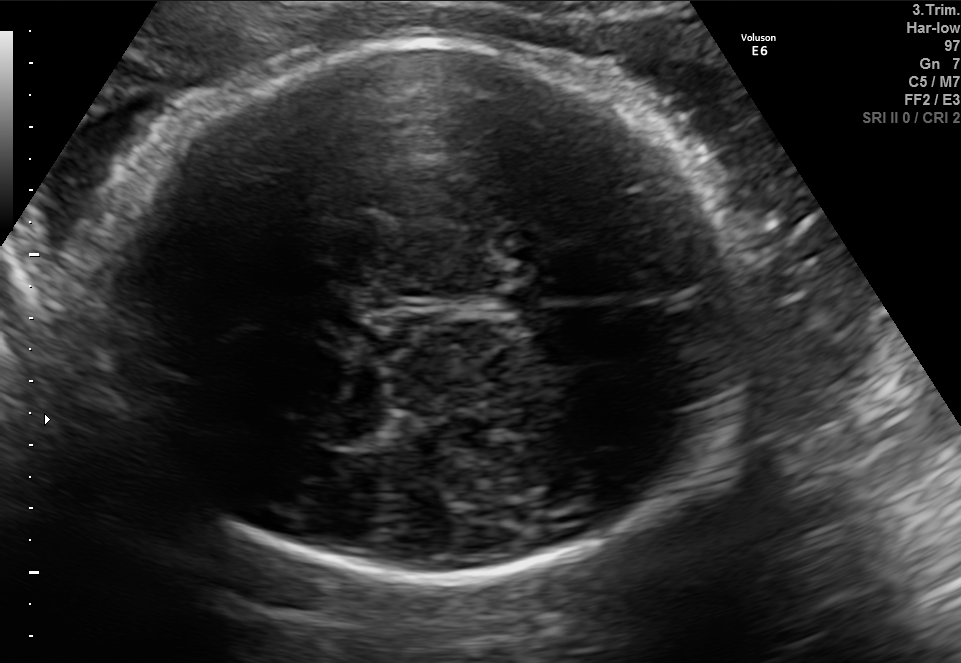
Fetal brain, trans-thalamic plane. Locate the fetal head.

Head: [89,44,746,577]